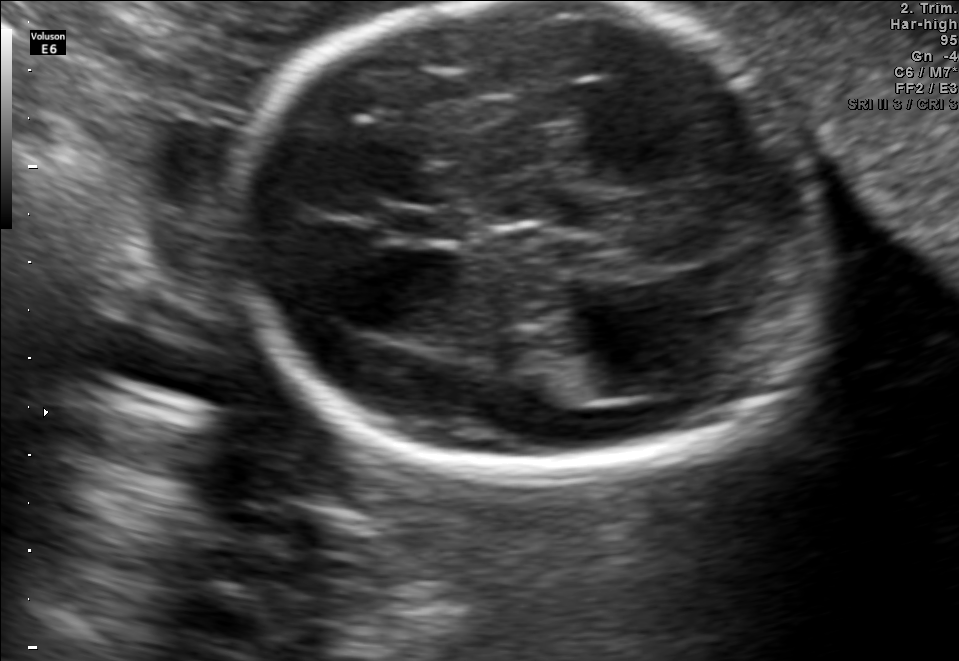
In this fetal brain, trans-thalamic plane, give the bounding box of the cavum septum pellucidum.

[383,204,464,241]